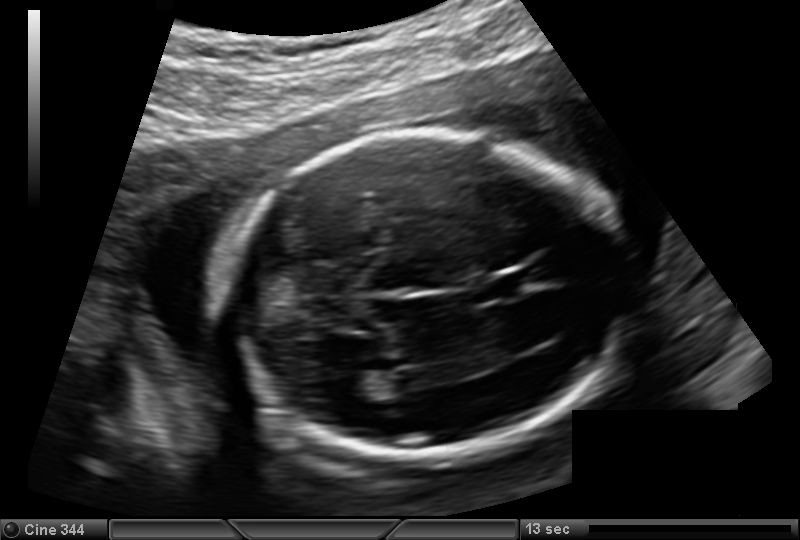
From this fetal ultrasound, estimate the head circumference (image width 115.3 mm).

Head circumference: 173.4 mm.